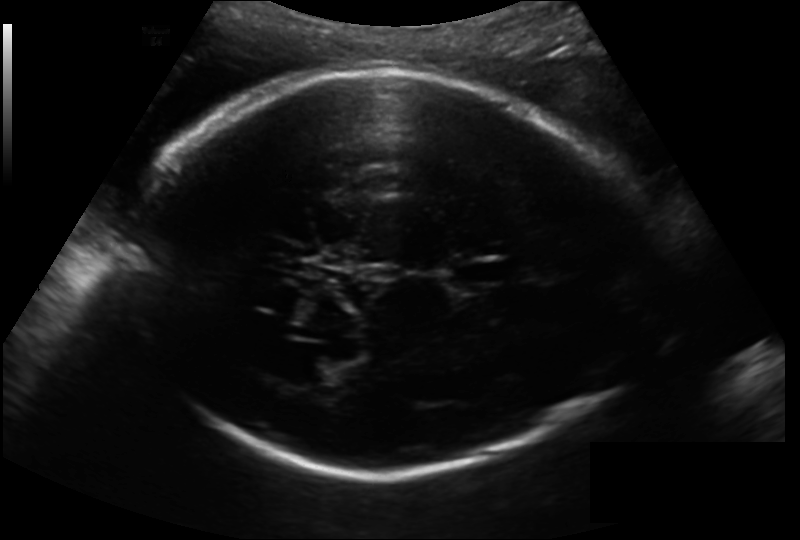
Fetal head ultrasound. Image width: 154.5 mm. Locate the fetal head.

Head: [124,71,656,477]